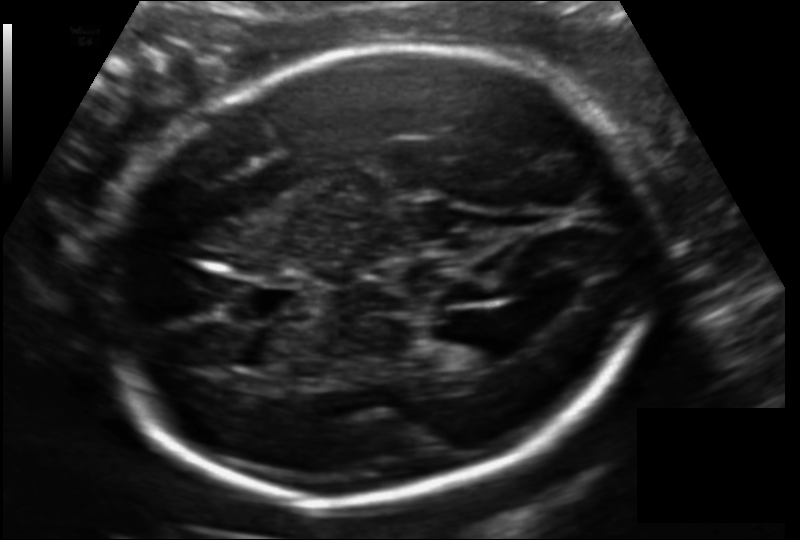
Fetal head ultrasound. Image width: 111.6 mm. Locate the fetal head and, if visible, the cavum septum pellucidum (CSP) and lateral ventricle (LV). Give bounding boxes as [x1,y1,x2,y2].

Head: [115,46,650,506]
CSP: [238,277,311,325]
Lateral ventricle: [435,327,504,377]